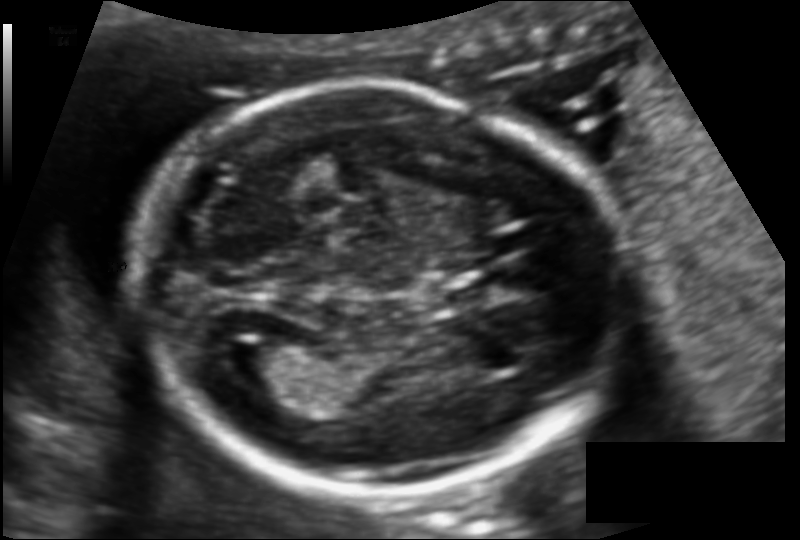
Fetal head ultrasound. Image width: 89.5 mm. Where is the fetal head?

Head bounding box: [134,90,614,494]